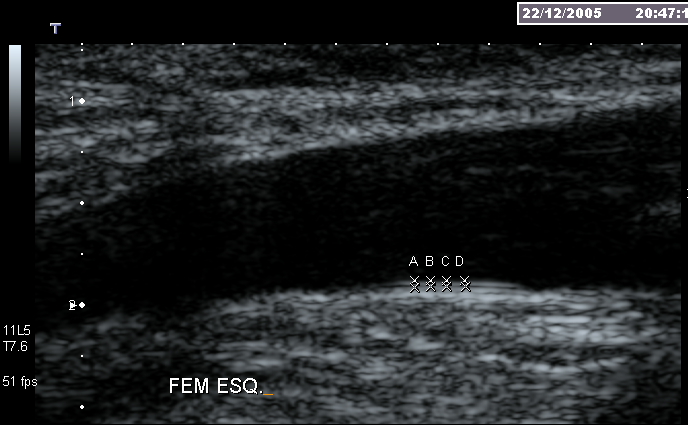
This is a 2D ultrasound frame. Does it show fetal abdomen, fetal brain, fetal femur, fetal thorax, maternal cervix, or other? If it's fetal brain and one of the three standard brain planes (trans-thalamic, trans-cerebellum, trans-ventricular), name which.

Other